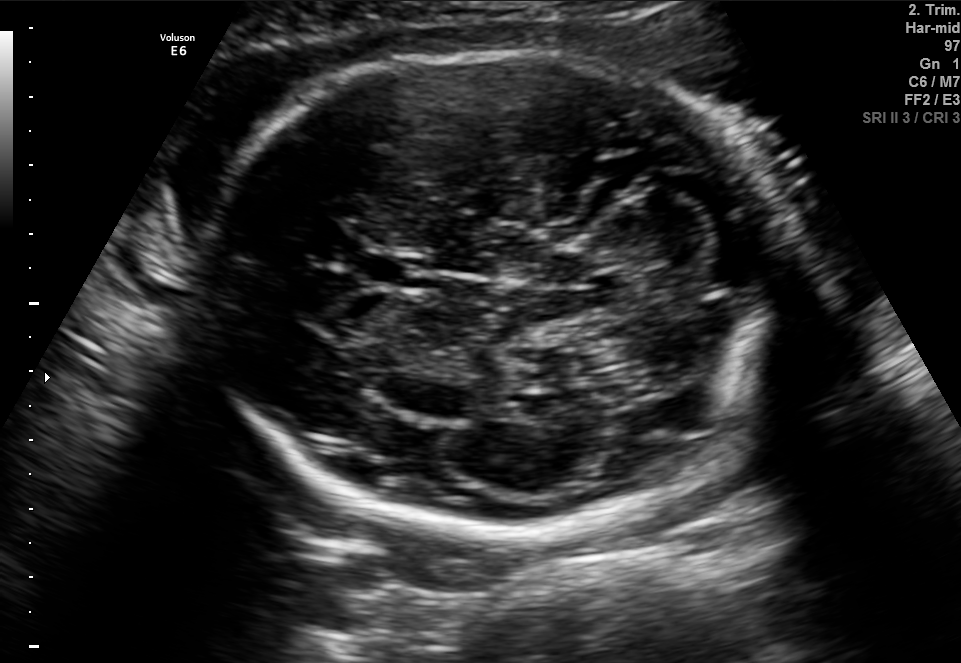
Fetal brain, trans-cerebellum plane. Locate the fetal head and, if visible, the cavum septum pellucidum (CSP) and lateral ventricle (LV). Give bounding boxes as [x1,y1,x2,y2].

Head: [207,53,786,530]
CSP: [360,249,428,290]